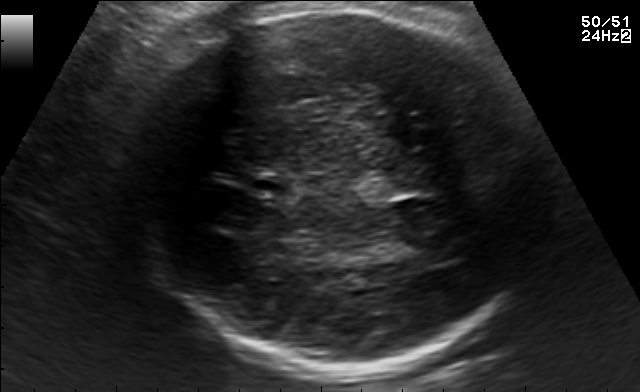
Fetal brain, trans-thalamic plane. Where is the cavum septum pellucidum?

CSP bounding box: [251,175,290,195]